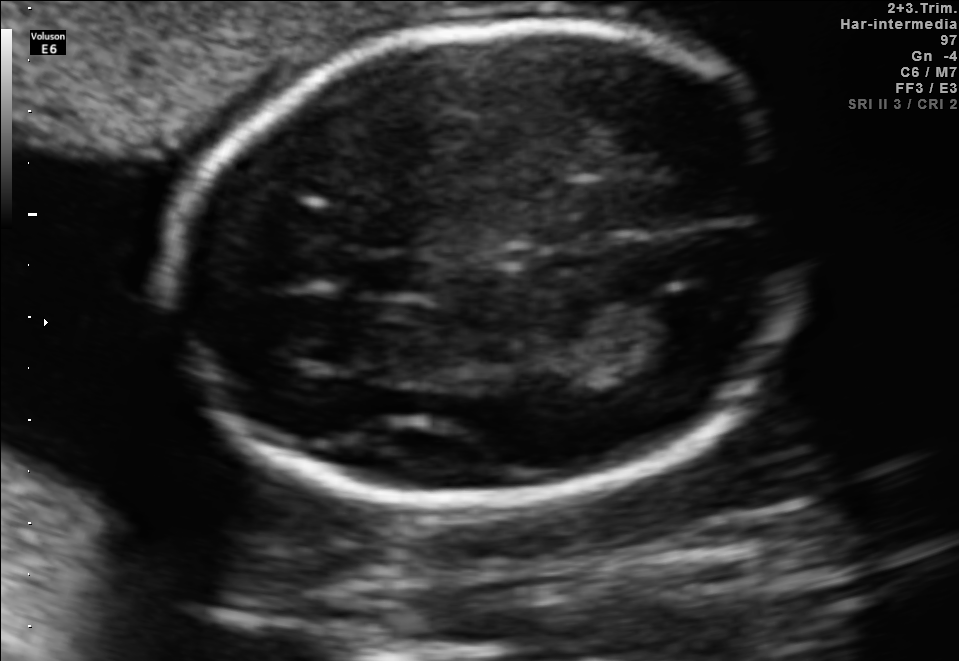
Fetal brain, trans-thalamic plane. Locate the fetal head and, if visible, the cavum septum pellucidum (CSP) and lateral ventricle (LV). Give bounding boxes as [x1,y1,x2,y2].

Head: [170,21,801,506]
CSP: [351,259,429,292]
Lateral ventricle: [580,287,716,370]